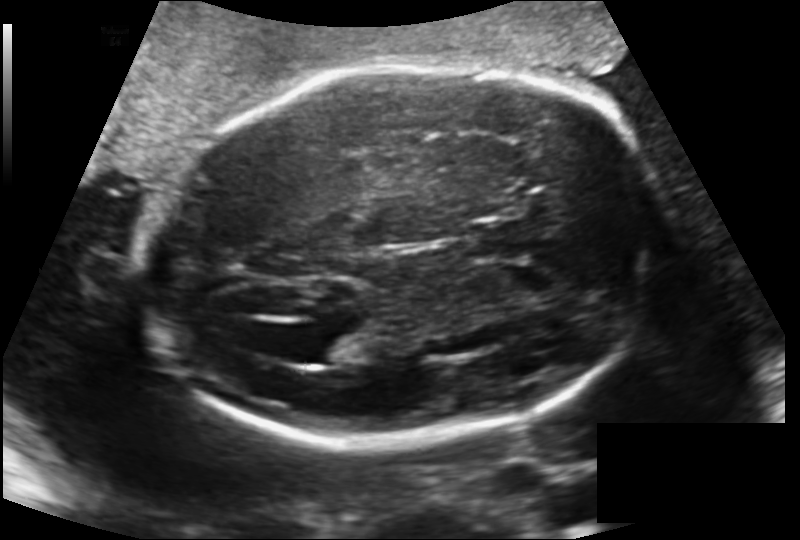
Fetal head ultrasound. Image width: 136.0 mm. Where is the lateral ventricle?

Lateral ventricle bounding box: [308,330,361,367]